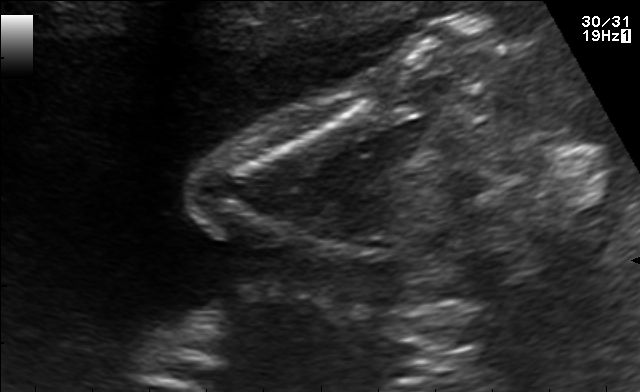
This is a 2D ultrasound frame. Does it show fetal abdomen, fetal brain, fetal femur, fetal thorax, maternal cervix, or other? If it's fetal brain and one of the three standard brain planes (trans-thalamic, trans-cerebellum, trans-ventricular), name which.

Other